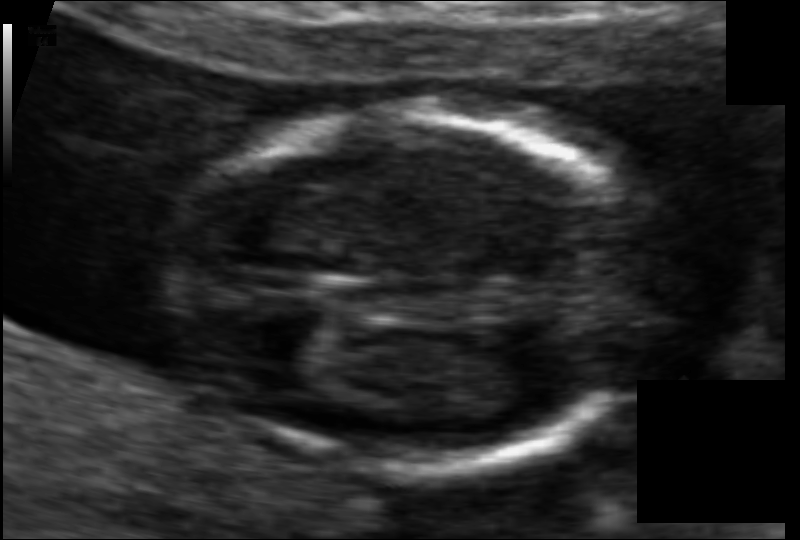
From this fetal ultrasound, estimate the head circumference (image width 51.8 mm).

Head circumference: 88.5 mm.